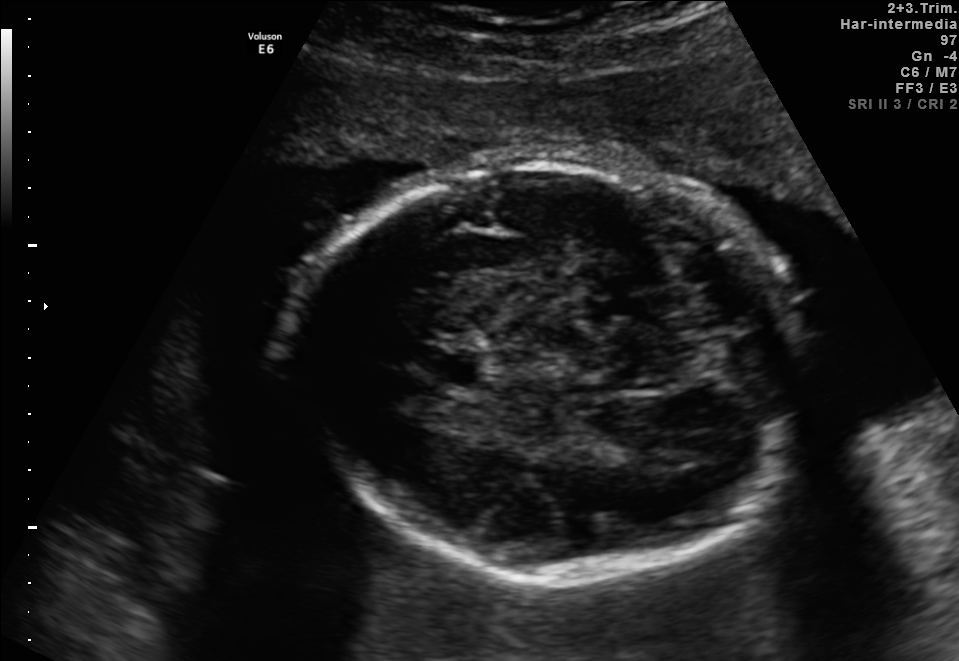
In this fetal brain, trans-thalamic plane, give the bounding box of the fetal head.

[302,159,805,580]